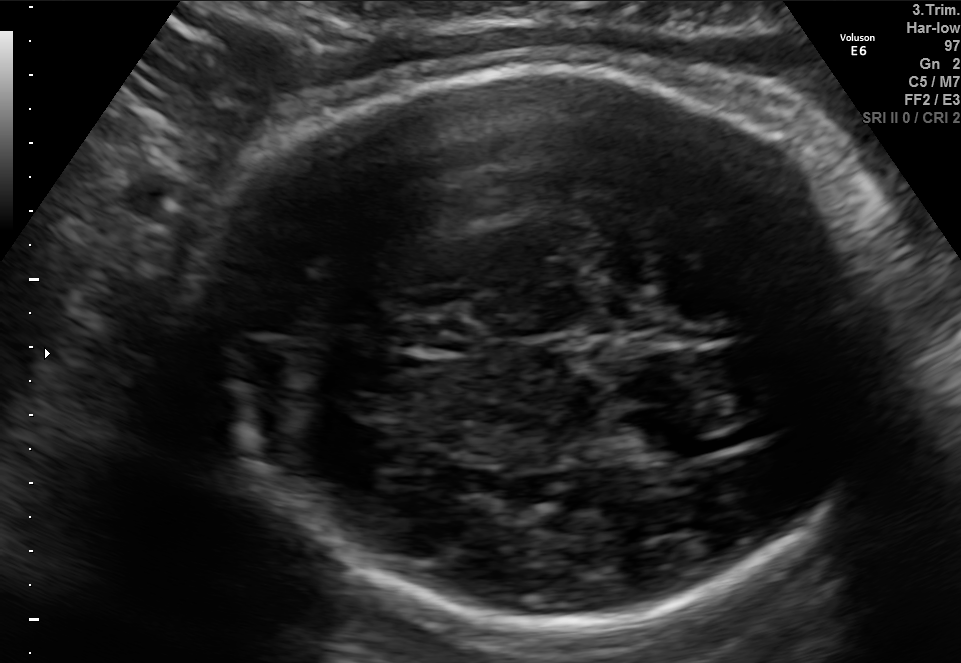
Fetal brain, trans-thalamic plane. Locate the lateral ventricle.

Lateral ventricle: [647,430,728,469]